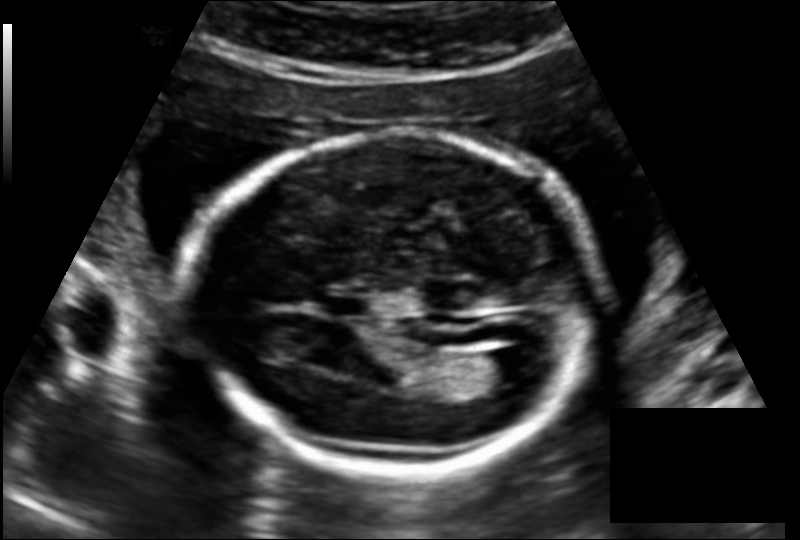
Fetal head ultrasound. Image width: 115.9 mm. Locate the fetal head.

Head: [191,131,602,473]